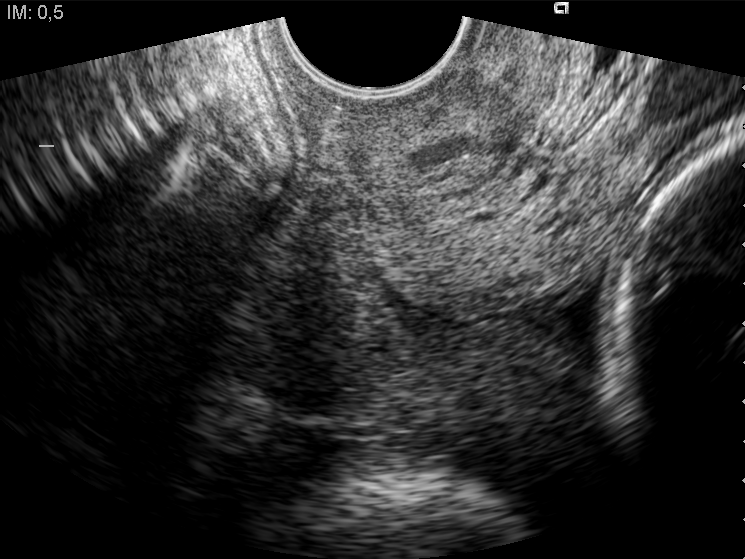
Which standard ultrasound plane is shown: fetal abdomen, fetal brain, fetal femur, fetal thorax, maternal cervix, or other? If it's fetal brain and one of the three standard brain planes (trans-thalamic, trans-cerebellum, trans-ventricular), name which.

Maternal cervix